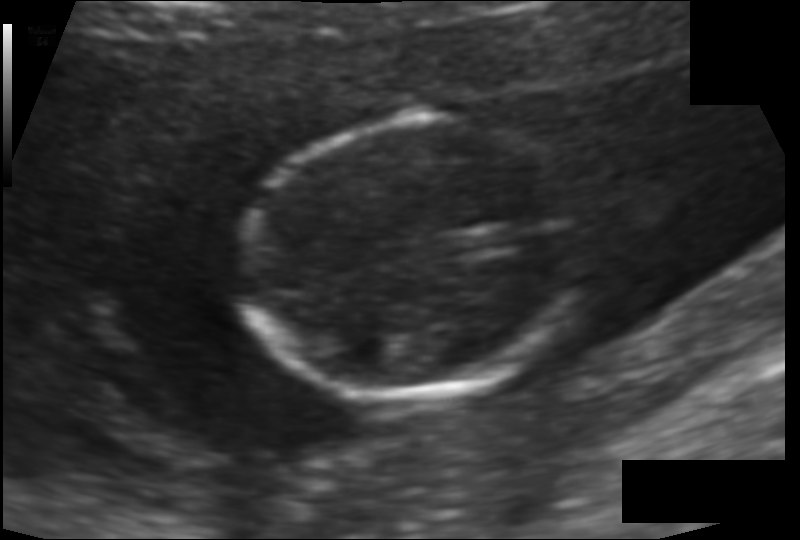
Fetal head ultrasound. Image width: 77.6 mm. Give [x1,y1,x2,y2] bounding boxes for each visible structure among: fetal head, CSP, LV.

Head: [246,118,586,396]